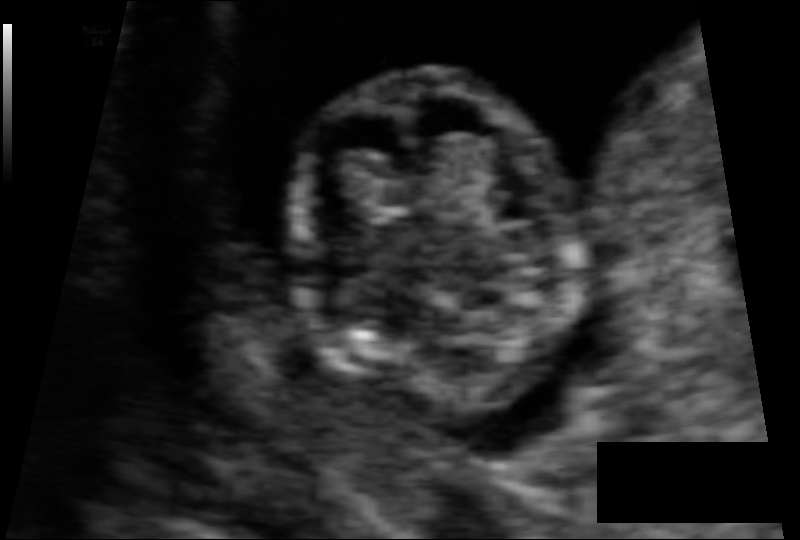
Fetal head ultrasound. Image width: 52.5 mm. Where is the fetal head?

Head bounding box: [289,70,585,427]